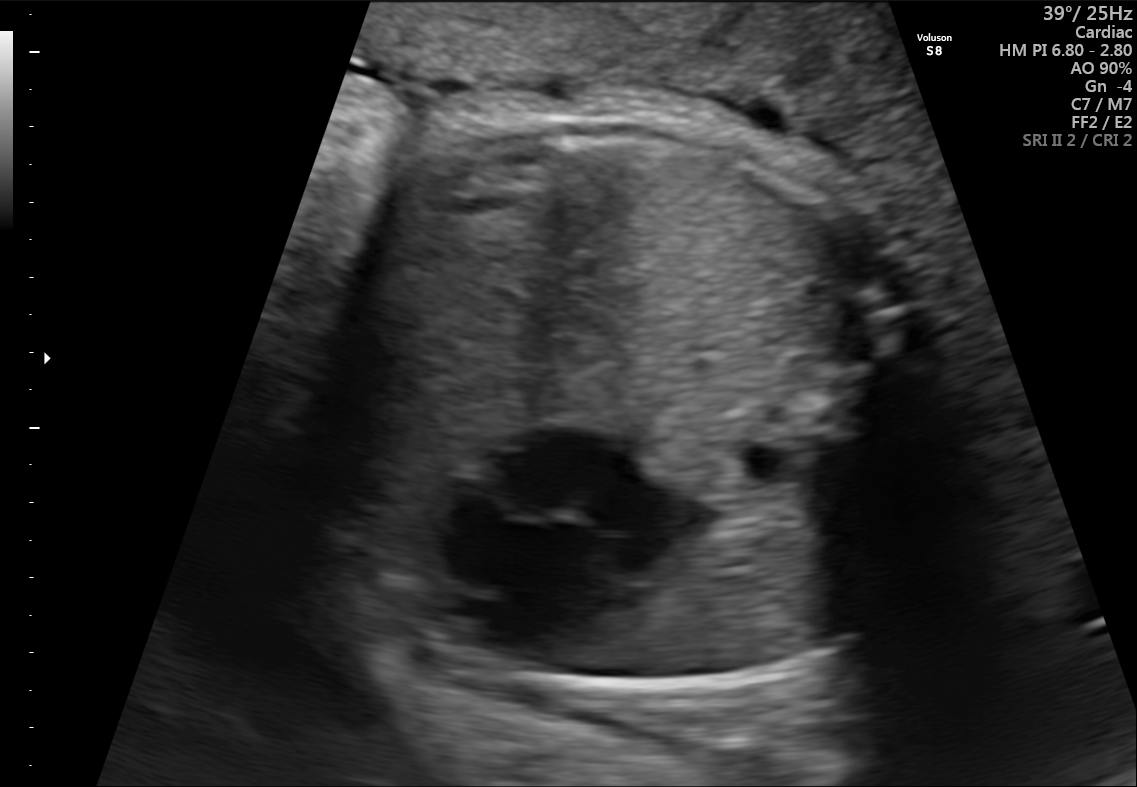
Classify this ultrasound image as one of these — fetal abdomen, fetal brain, fetal femur, fetal thorax, maternal cervix, or other. If it's fetal brain and one of the three standard brain planes (trans-thalamic, trans-cerebellum, trans-ventricular), name which.

Fetal thorax